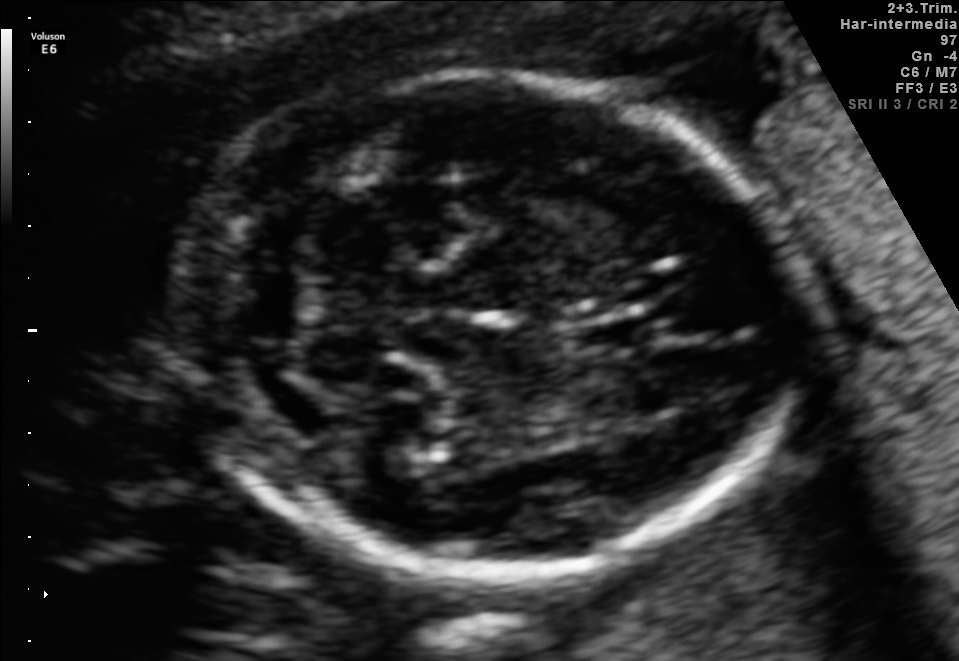
Fetal brain, trans-cerebellum plane. Where is the cavum septum pellucidum?

CSP bounding box: [565,305,656,365]